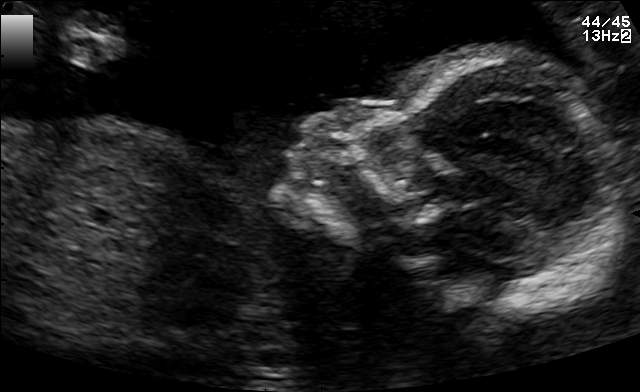
Which standard ultrasound plane is shown: fetal abdomen, fetal brain, fetal femur, fetal thorax, maternal cervix, or other? If it's fetal brain and one of the three standard brain planes (trans-thalamic, trans-cerebellum, trans-ventricular), name which.

Other